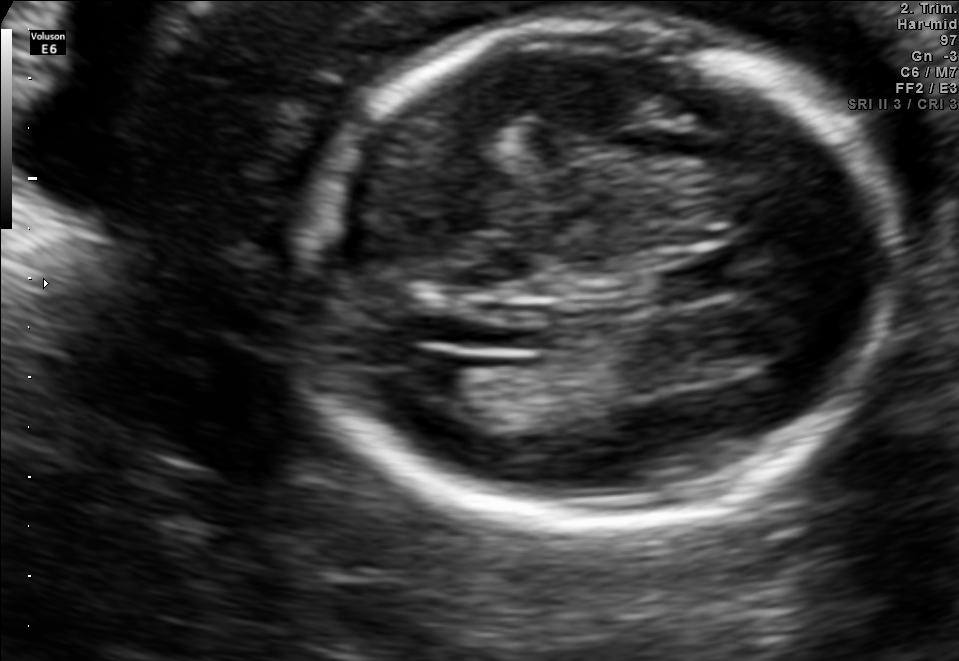
Fetal brain, trans-ventricular plane. Locate the lateral ventricle.

Lateral ventricle: [398,343,473,403]